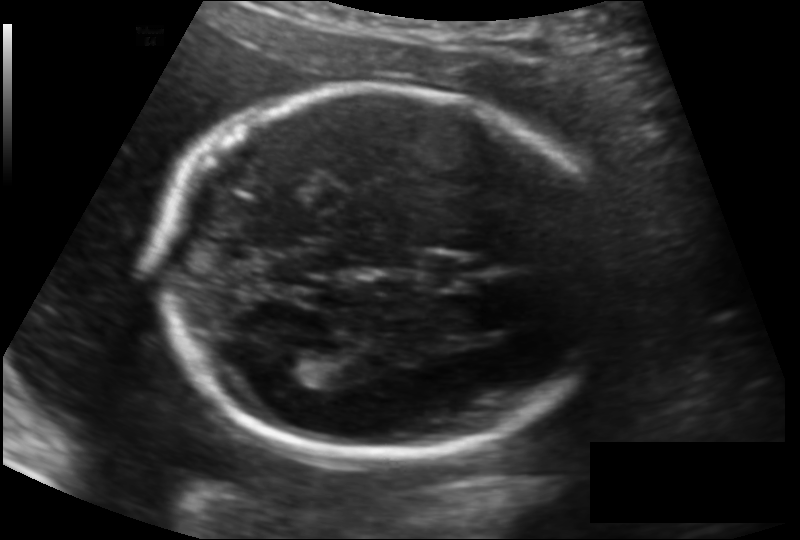
In this fetal head ultrasound, give bounding boxes for the head outline, cavum septum pellucidum (CSP), and lateral ventricle (LV), where visible. Image width: 107.5 mm.

Head: [158,87,610,458]
CSP: [412,251,474,292]
Lateral ventricle: [270,345,335,390]